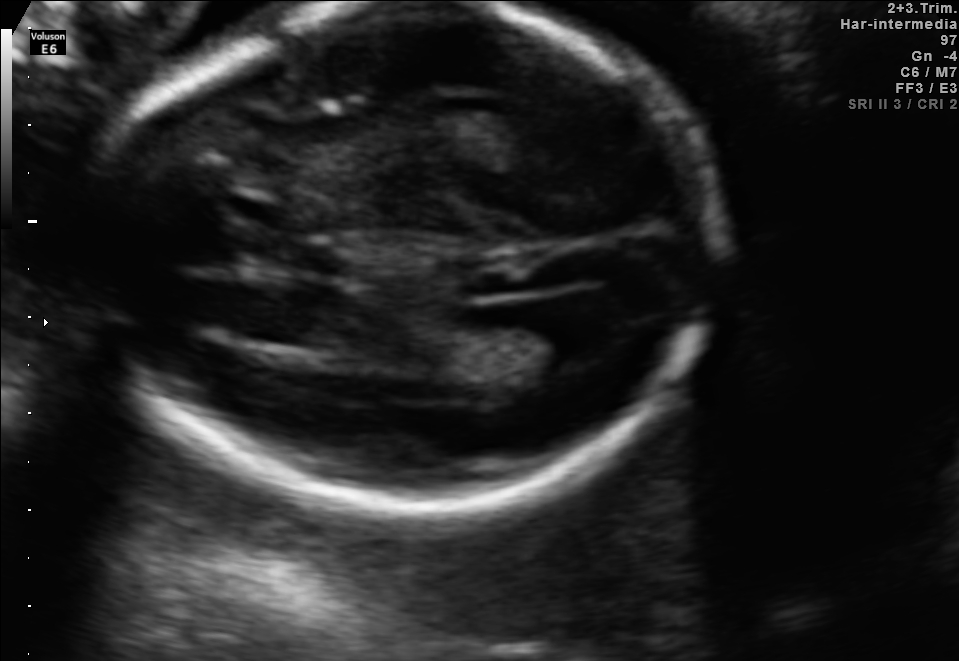
Fetal brain, trans-ventricular plane. Where is the fetal head?

Head bounding box: [74,1,741,526]